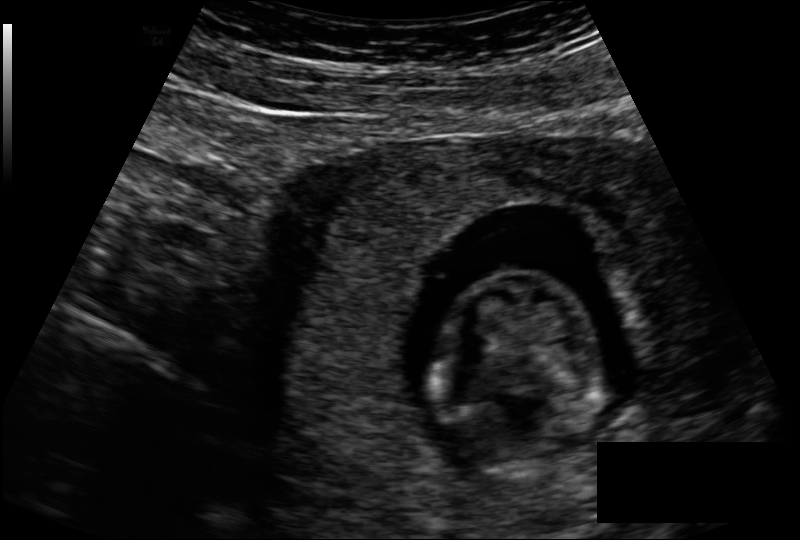
In this fetal head ultrasound, give bounding boxes for the head outline, cavum septum pellucidum (CSP), and lateral ventricle (LV), where visible. Image width: 104.8 mm.

Head: [436,272,599,474]